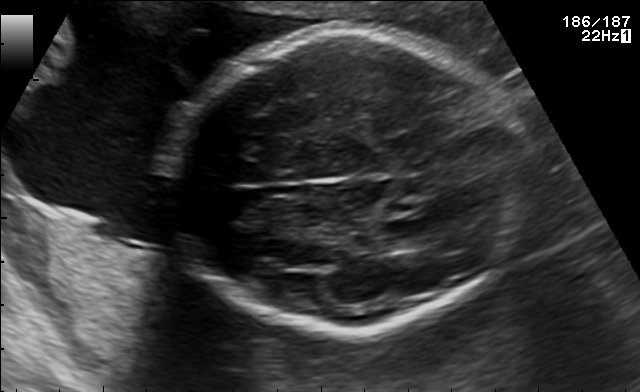
Identify the standard plane in this ultrasound image: fetal abdomen, fetal brain, fetal femur, fetal thorax, maternal cervix, or other. If it's fetal brain and one of the three standard brain planes (trans-thalamic, trans-cerebellum, trans-ventricular), name which.

Fetal brain (trans-thalamic plane)